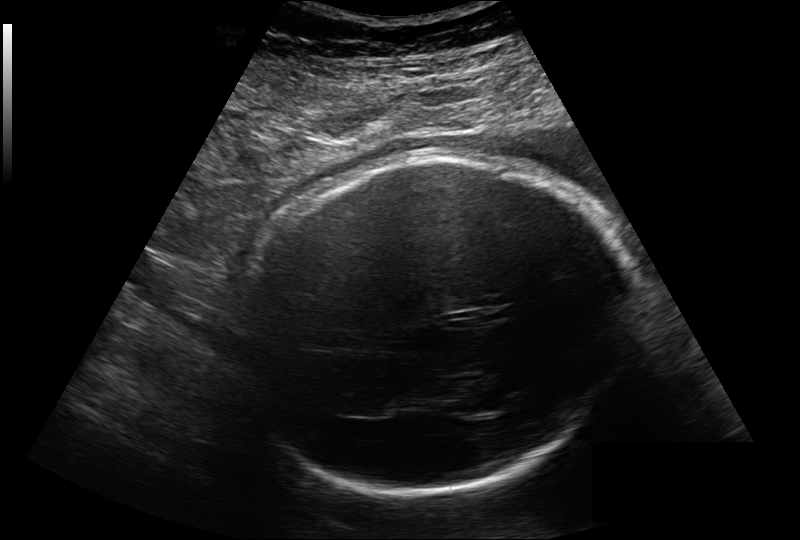
In this fetal head ultrasound, give the bounding box of the fetal head. Image width: 211.0 mm.

[236,154,631,493]